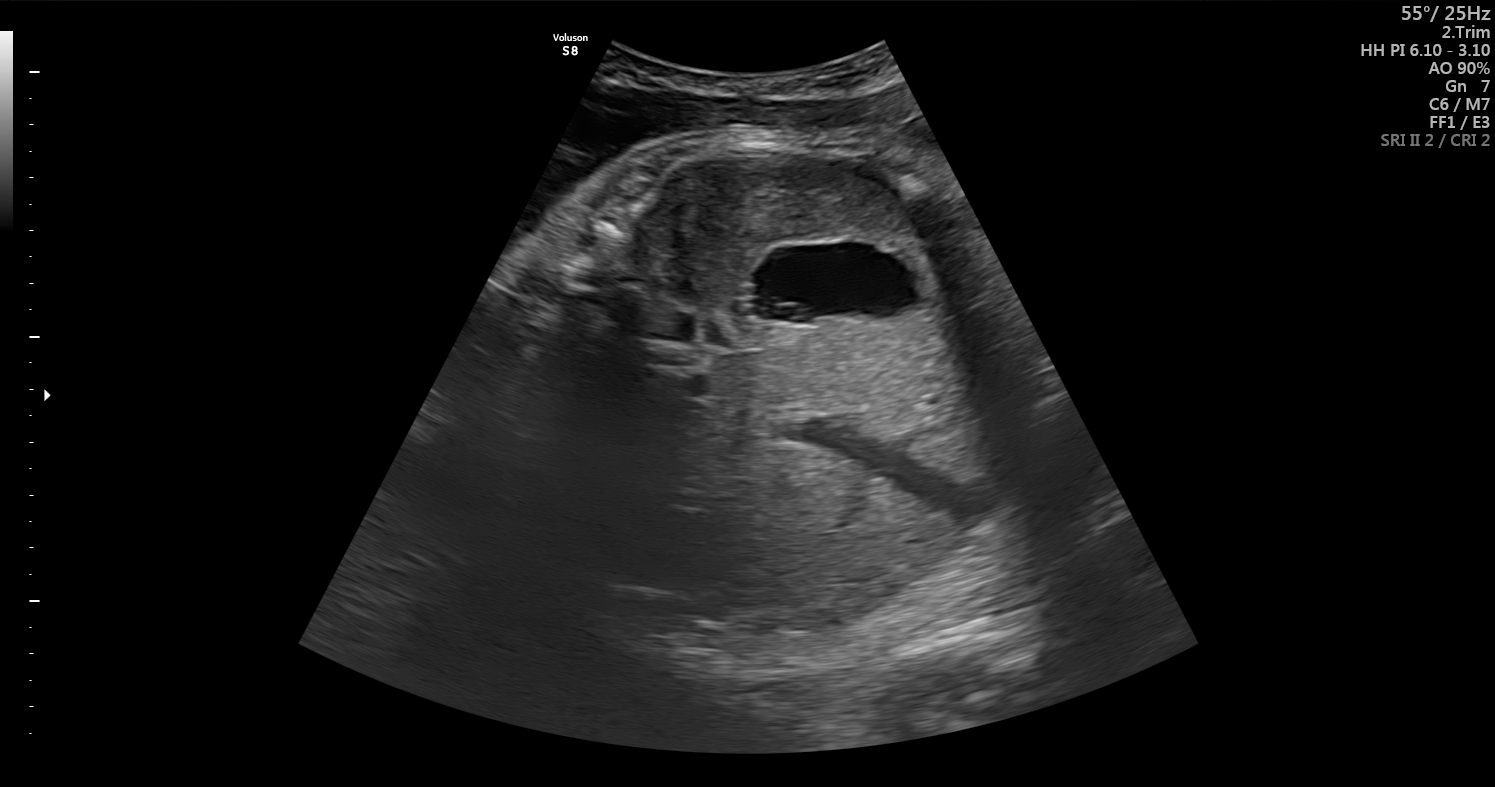
Identify the standard plane in this ultrasound image: fetal abdomen, fetal brain, fetal femur, fetal thorax, maternal cervix, or other. If it's fetal brain and one of the three standard brain planes (trans-thalamic, trans-cerebellum, trans-ventricular), name which.

Other